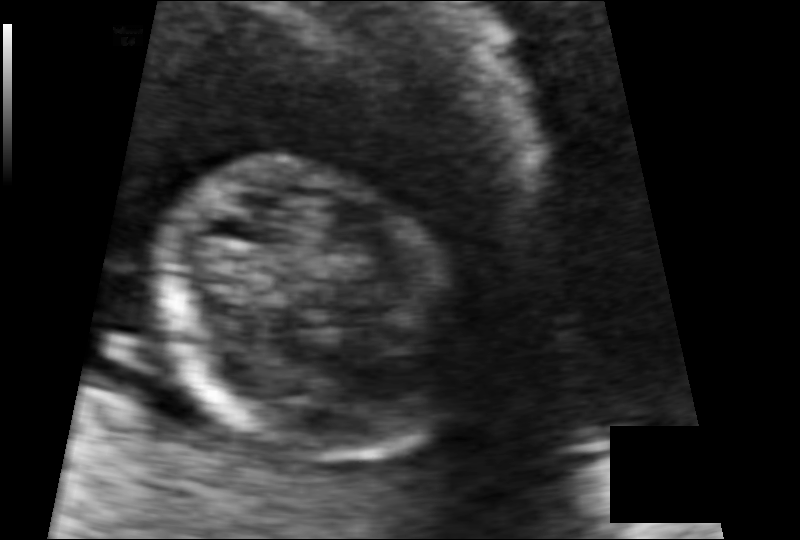
Fetal head ultrasound. Image width: 68.4 mm. Locate the fetal head.

Head: [150,161,471,462]